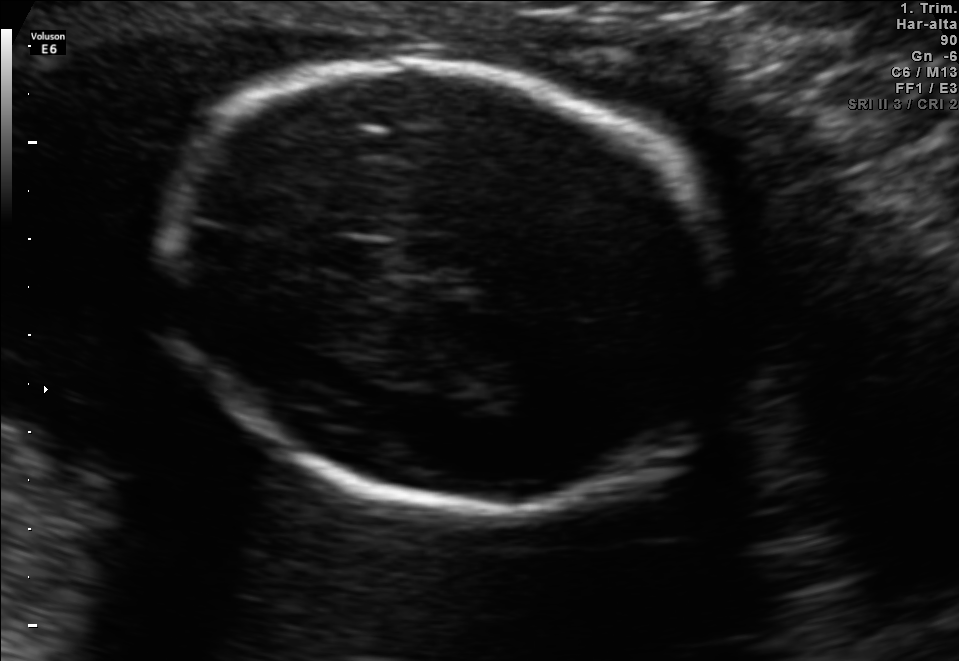
Fetal brain, trans-thalamic plane. Locate the fetal head and, if visible, the cavum septum pellucidum (CSP) and lateral ventricle (LV). Give bounding boxes as [x1,y1,x2,y2].

Head: [164,60,727,515]
CSP: [328,238,394,274]